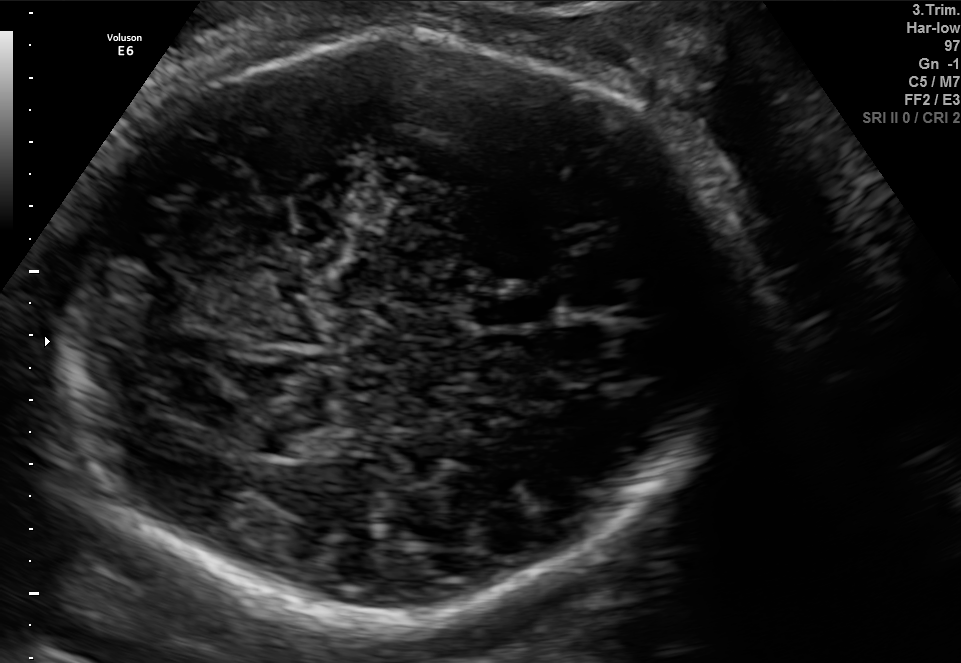
Fetal brain, trans-cerebellum plane. Where is the cavum septum pellucidum?

CSP bounding box: [469,287,558,331]